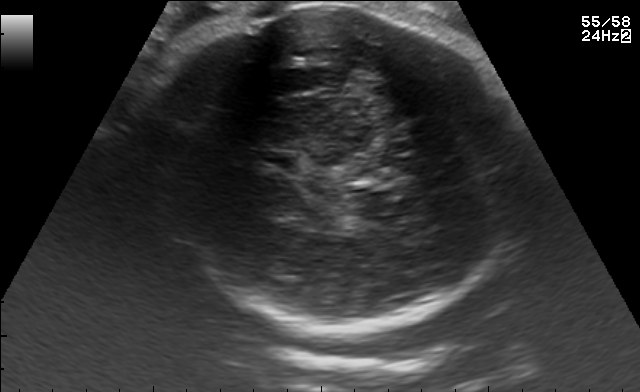
Fetal brain, trans-thalamic plane. Locate the fetal head.

Head: [141,3,523,326]